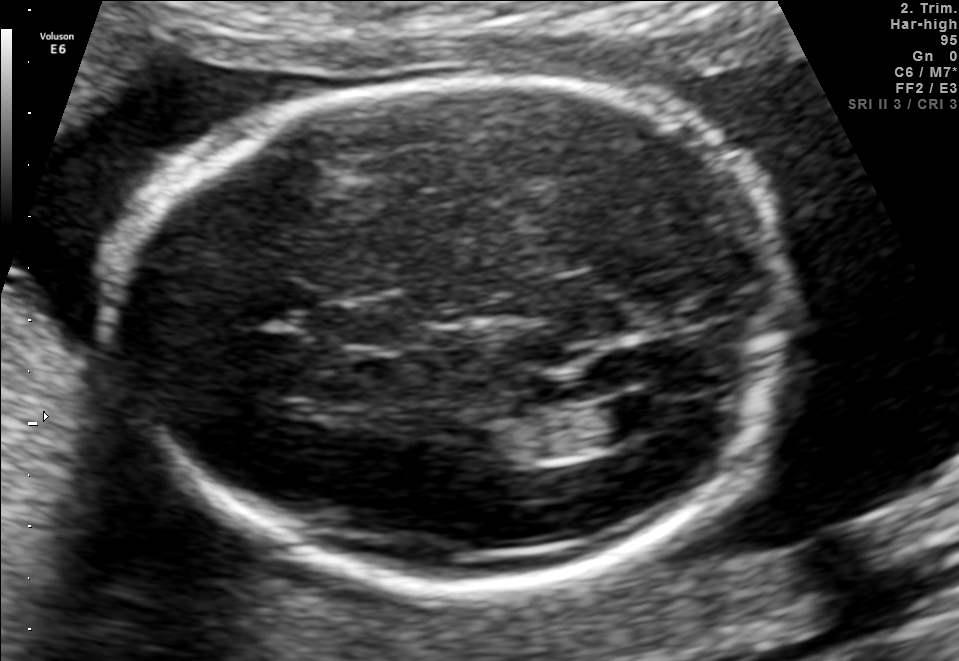
Fetal brain, trans-ventricular plane. Where is the cavum septum pellucidum?

CSP bounding box: [316,301,426,347]